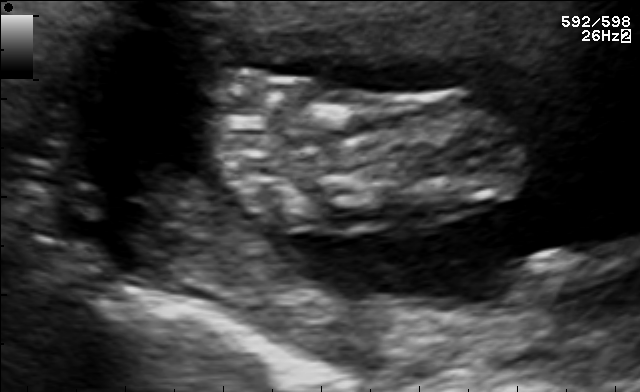
Identify the standard plane in this ultrasound image: fetal abdomen, fetal brain, fetal femur, fetal thorax, maternal cervix, or other. If it's fetal brain and one of the three standard brain planes (trans-thalamic, trans-cerebellum, trans-ventricular), name which.

Other